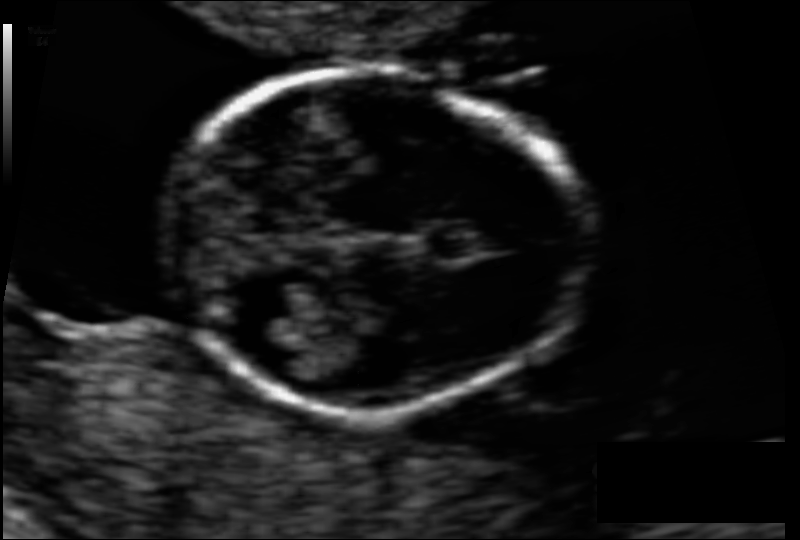
From this fetal ultrasound, estimate the head circumference (image width 52.1 mm).

Head circumference: 79.1 mm.